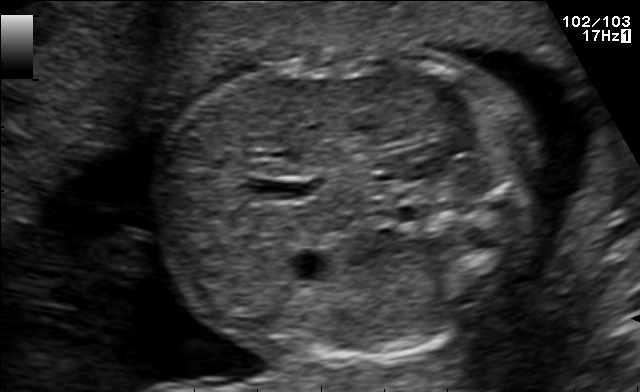
Identify the standard plane in this ultrasound image: fetal abdomen, fetal brain, fetal femur, fetal thorax, maternal cervix, or other. If it's fetal brain and one of the three standard brain planes (trans-thalamic, trans-cerebellum, trans-ventricular), name which.

Fetal abdomen